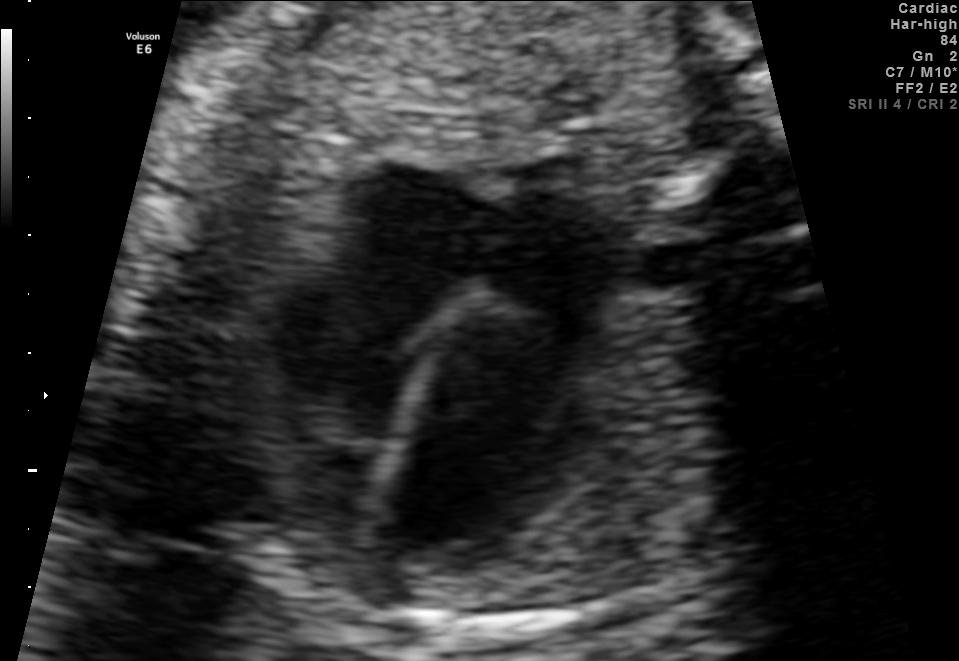
This is a 2D ultrasound frame. Does it show fetal abdomen, fetal brain, fetal femur, fetal thorax, maternal cervix, or other? If it's fetal brain and one of the three standard brain planes (trans-thalamic, trans-cerebellum, trans-ventricular), name which.

Fetal thorax